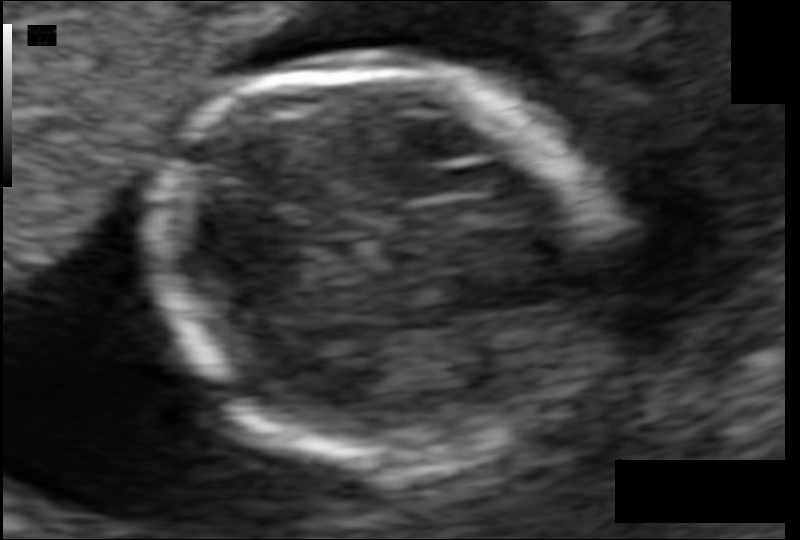
In this fetal head ultrasound, give bounding boxes for the head outline, cavum septum pellucidum (CSP), and lateral ventricle (LV), where visible. Image width: 58.1 mm.

Head: [152,66,606,451]